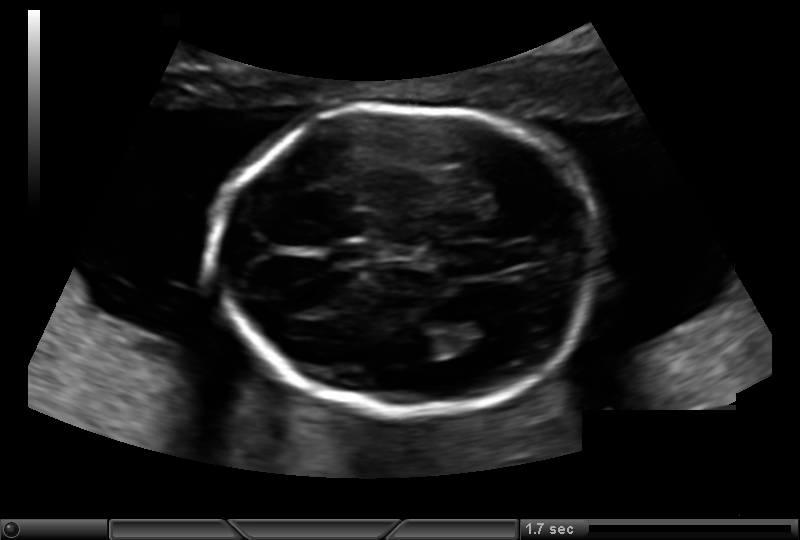
In this fetal head ultrasound, give the bounding box of the cavum septum pellucidum. Image width: 107.7 mm.

[334,242,375,263]